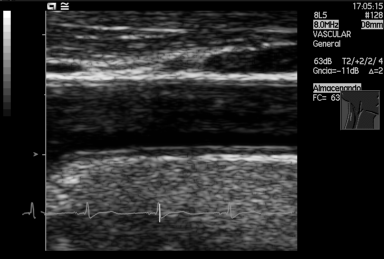
Identify the standard plane in this ultrasound image: fetal abdomen, fetal brain, fetal femur, fetal thorax, maternal cervix, or other. If it's fetal brain and one of the three standard brain planes (trans-thalamic, trans-cerebellum, trans-ventricular), name which.

Other